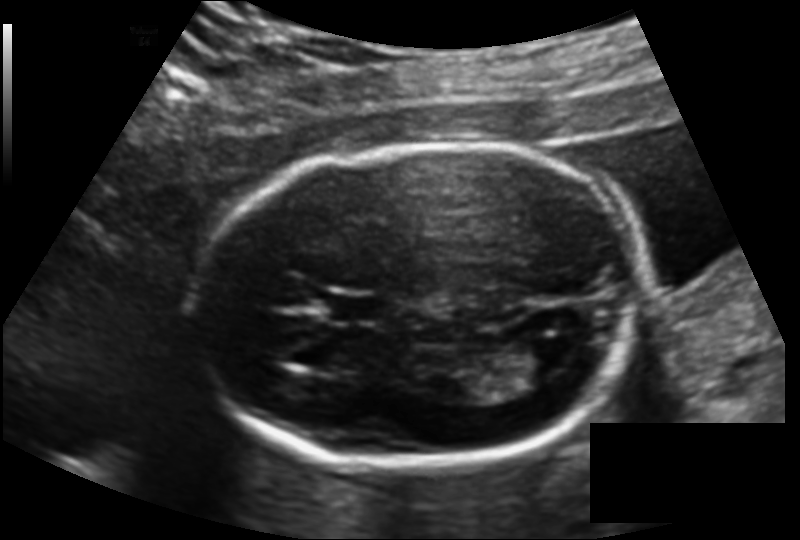
Measure the fetal head circumference shown in this ultrasound image. Image width: 109.3 mm.

Head circumference: 174.9 mm.